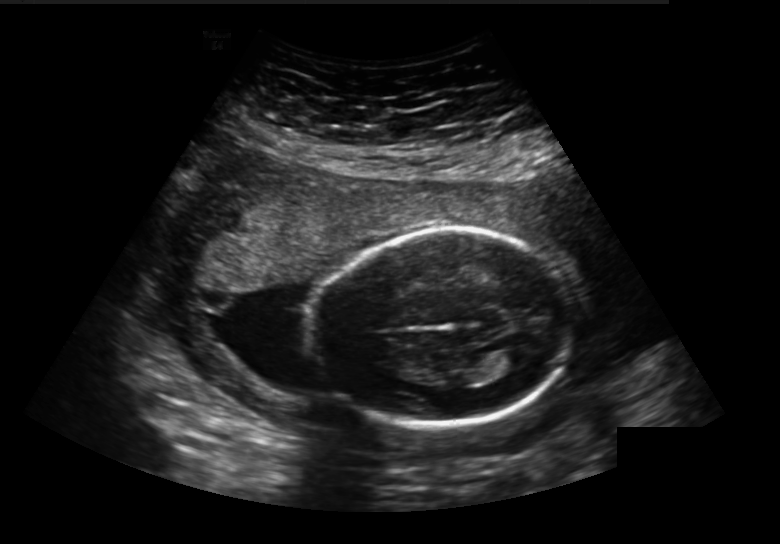
In this fetal head ultrasound, give the bounding box of the fetal head. Image width: 184.0 mm.

[314,230,572,428]